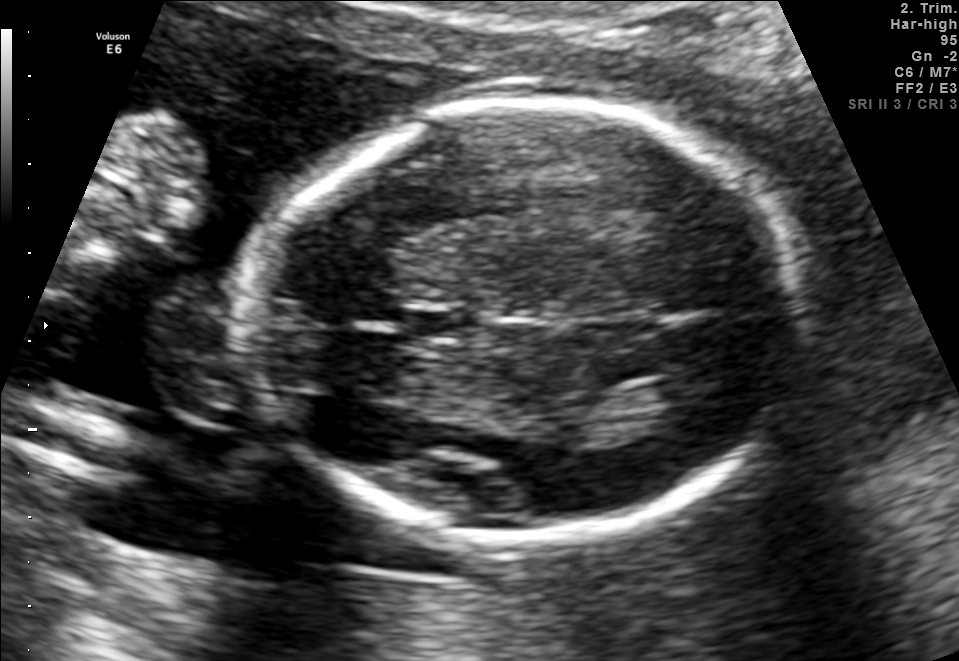
Fetal brain, trans-thalamic plane. Give [x1,y1,x2,y2] bounding boxes for each visible structure among: fetal head, CSP, LV.

Head: [242,105,797,542]
CSP: [406,312,474,339]
Lateral ventricle: [625,370,694,413]